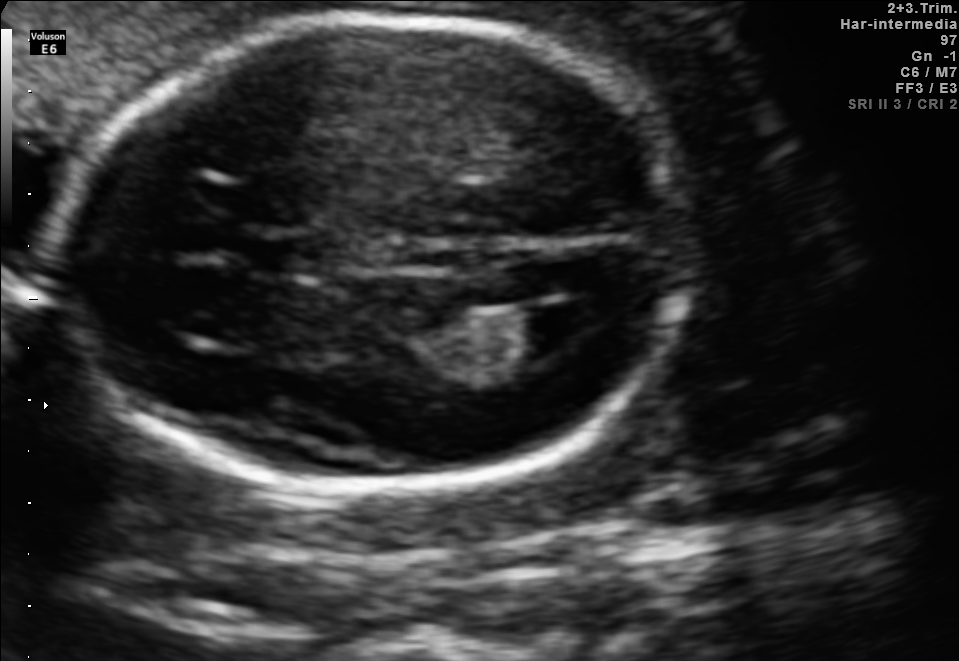
Fetal brain, trans-ventricular plane. Locate the fetal head and, if visible, the cavum septum pellucidum (CSP) and lateral ventricle (LV). Give bounding boxes as [x1,y1,x2,y2].

Head: [54,9,703,502]
CSP: [248,239,323,272]
Lateral ventricle: [516,294,607,360]